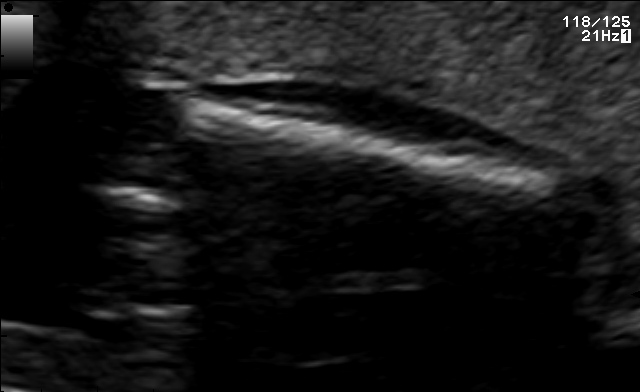
Which standard ultrasound plane is shown: fetal abdomen, fetal brain, fetal femur, fetal thorax, maternal cervix, or other? If it's fetal brain and one of the three standard brain planes (trans-thalamic, trans-cerebellum, trans-ventricular), name which.

Fetal femur